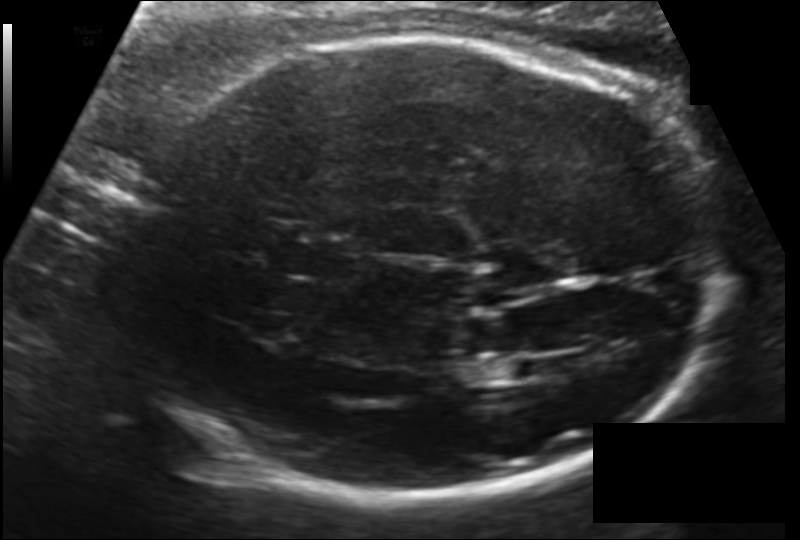
Fetal head ultrasound. Image width: 120.6 mm. Give [x1,y1,x2,y2] bounding boxes for each visible structure among: fetal head, CSP, LV.

Head: [122,38,723,501]
CSP: [282,241,355,277]
Lateral ventricle: [510,353,556,384]